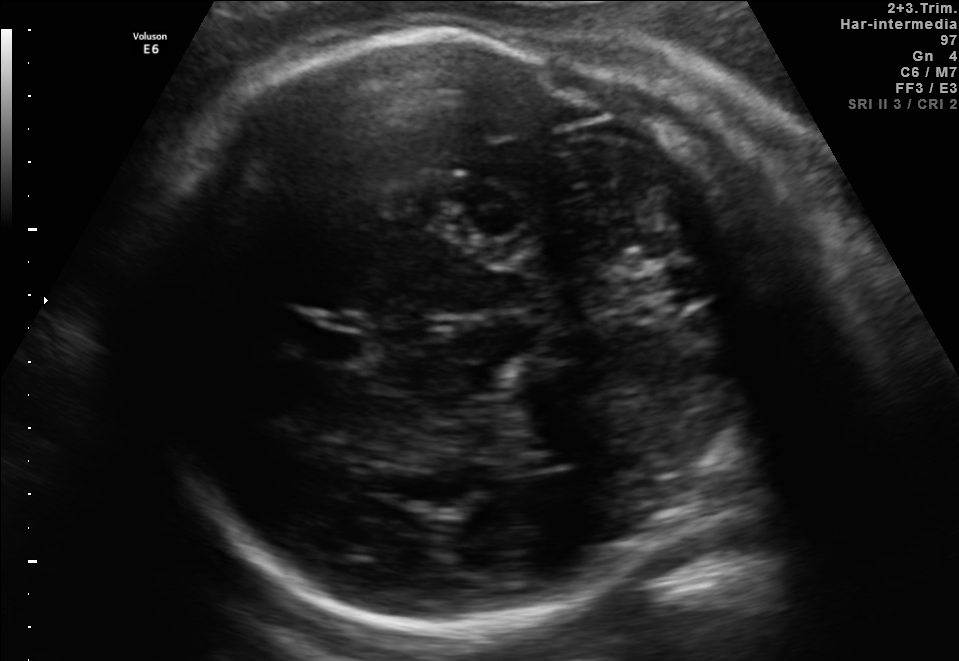
Fetal brain, trans-thalamic plane. Locate the fetal head and, if visible, the cavum septum pellucidum (CSP) and lateral ventricle (LV). Give bounding boxes as [x1,y1,x2,y2].

Head: [130,32,765,641]
CSP: [300,328,367,365]
Lateral ventricle: [512,435,585,476]